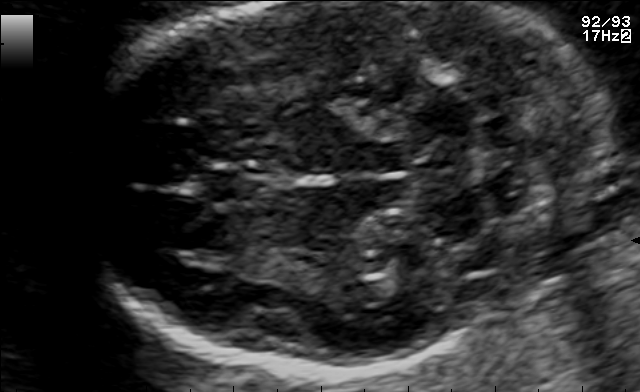
Fetal brain, trans-cerebellum plane. Where is the fetal head?

Head bounding box: [89,2,613,372]